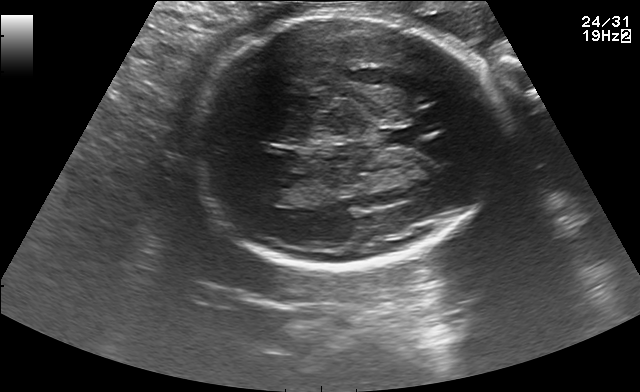
Fetal brain, trans-thalamic plane. Locate the lateral ventricle.

Lateral ventricle: [253,179,301,207]